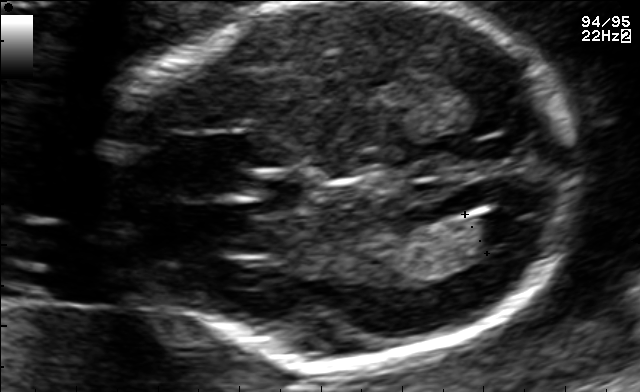
Identify the standard plane in this ultrasound image: fetal abdomen, fetal brain, fetal femur, fetal thorax, maternal cervix, or other. If it's fetal brain and one of the three standard brain planes (trans-thalamic, trans-cerebellum, trans-ventricular), name which.

Fetal brain (trans-ventricular plane)